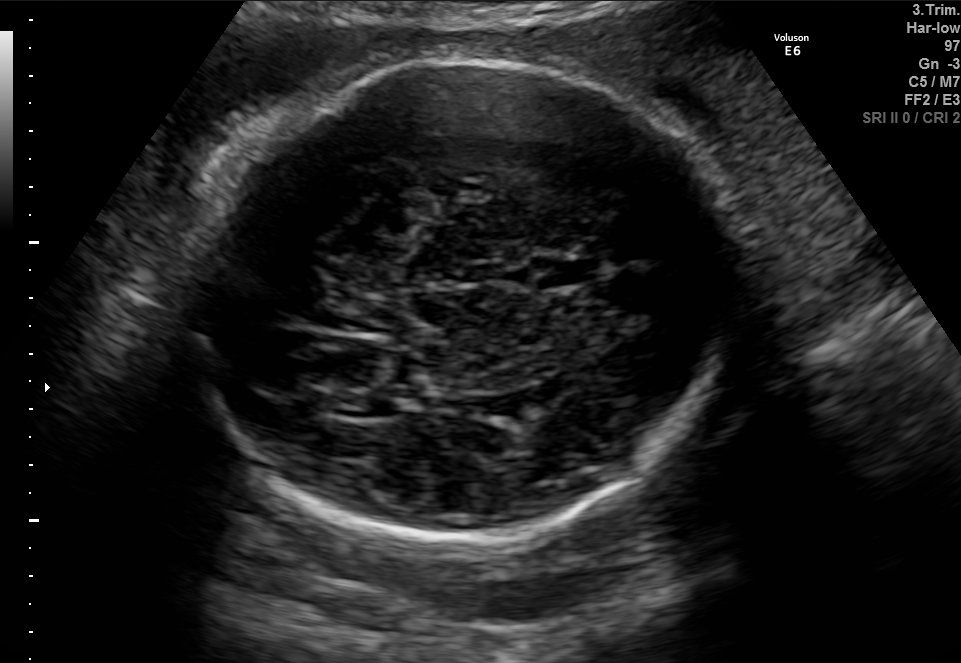
Fetal brain, trans-thalamic plane. Where is the fetal head?

Head bounding box: [181,57,746,548]